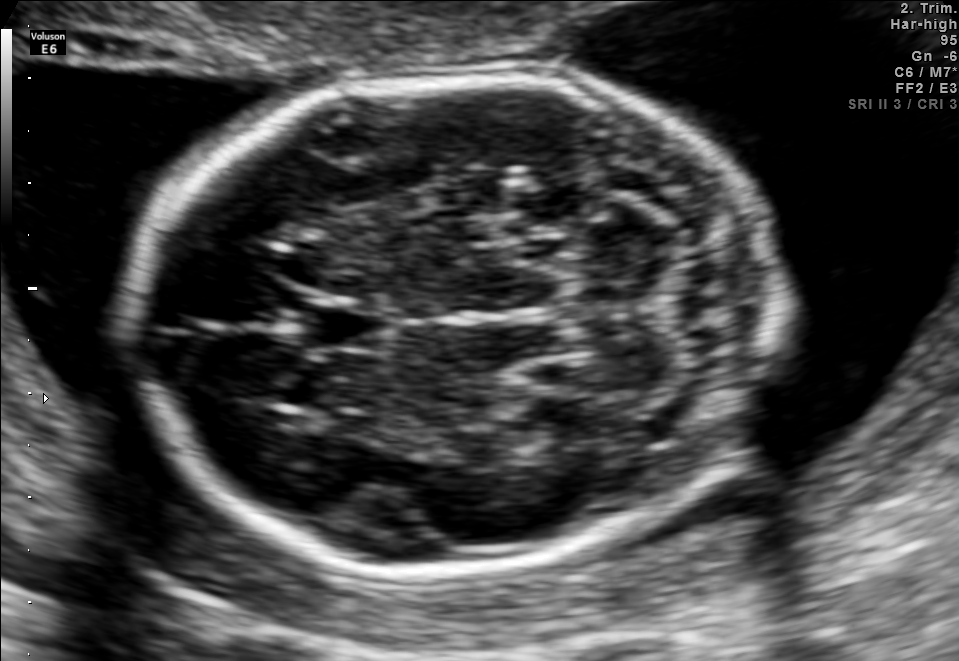
In this fetal brain, trans-cerebellum plane, give the bounding box of the fetal head.

[133,70,778,569]